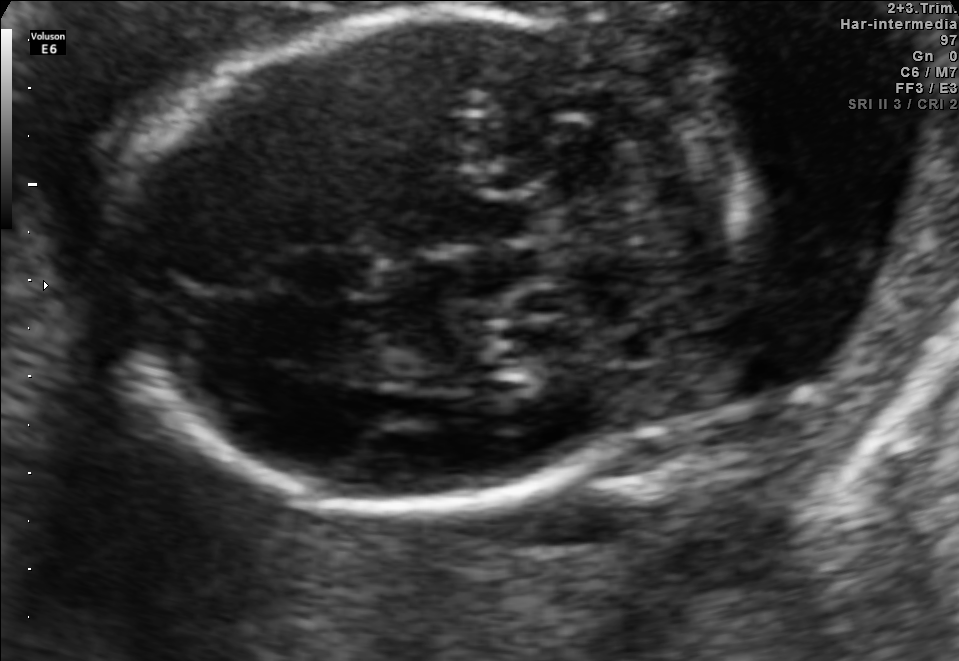
Fetal brain, trans-cerebellum plane. Locate the fetal head.

Head: [108,9,753,506]